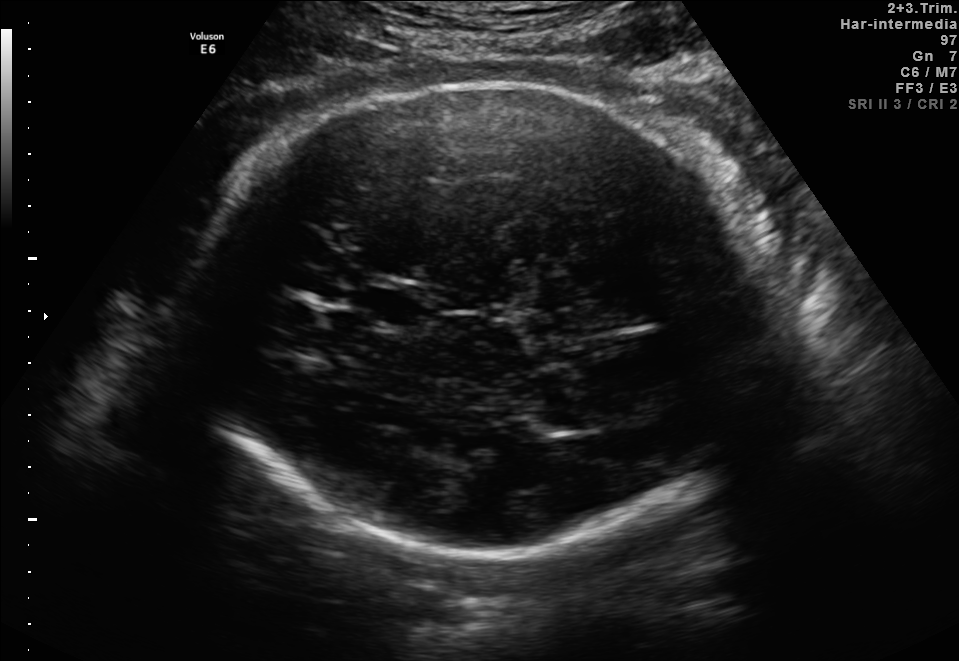
In this fetal brain, trans-thalamic plane, give the bounding box of the cavum septum pellucidum.

[364,286,416,325]